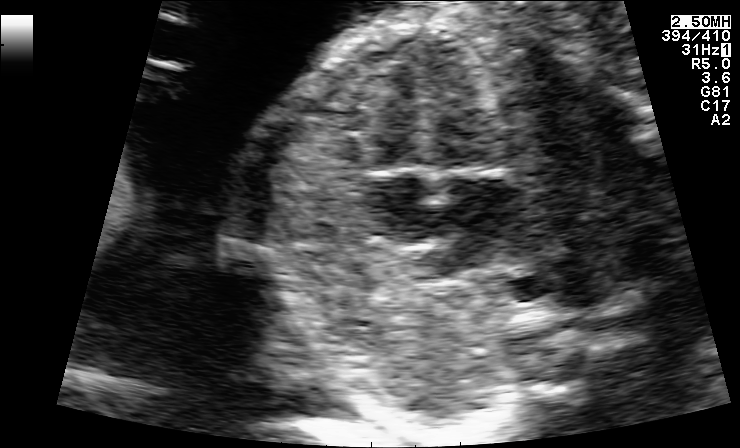
Classify this ultrasound image as one of these — fetal abdomen, fetal brain, fetal femur, fetal thorax, maternal cervix, or other. If it's fetal brain and one of the three standard brain planes (trans-thalamic, trans-cerebellum, trans-ventricular), name which.

Fetal thorax